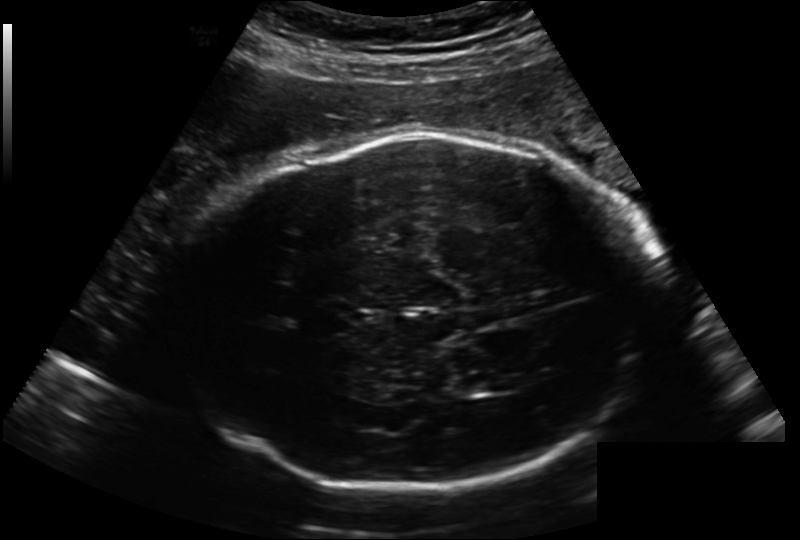
In this fetal head ultrasound, give the bounding box of the lateral ventricle. Image width: 177.3 mm.

[453,371,499,396]